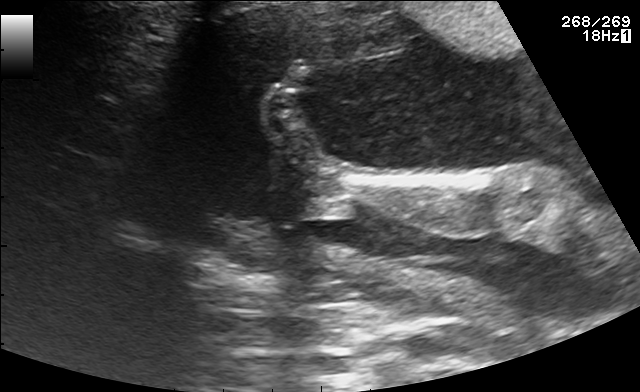
Identify the standard plane in this ultrasound image: fetal abdomen, fetal brain, fetal femur, fetal thorax, maternal cervix, or other. If it's fetal brain and one of the three standard brain planes (trans-thalamic, trans-cerebellum, trans-ventricular), name which.

Other